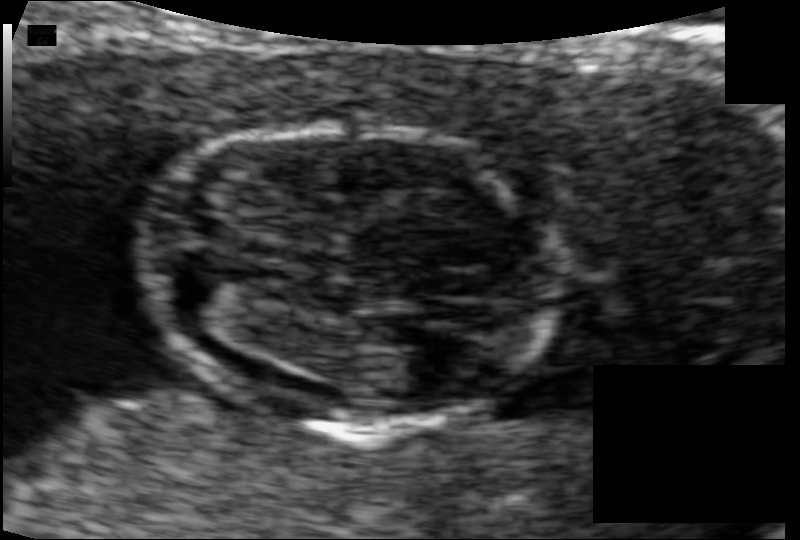
Fetal head ultrasound. Image width: 52.6 mm. Locate the fetal head and, if visible, the cavum septum pellucidum (CSP) and lateral ventricle (LV). Give bounding boxes as [x1,y1,x2,y2].

Head: [144,128,551,428]